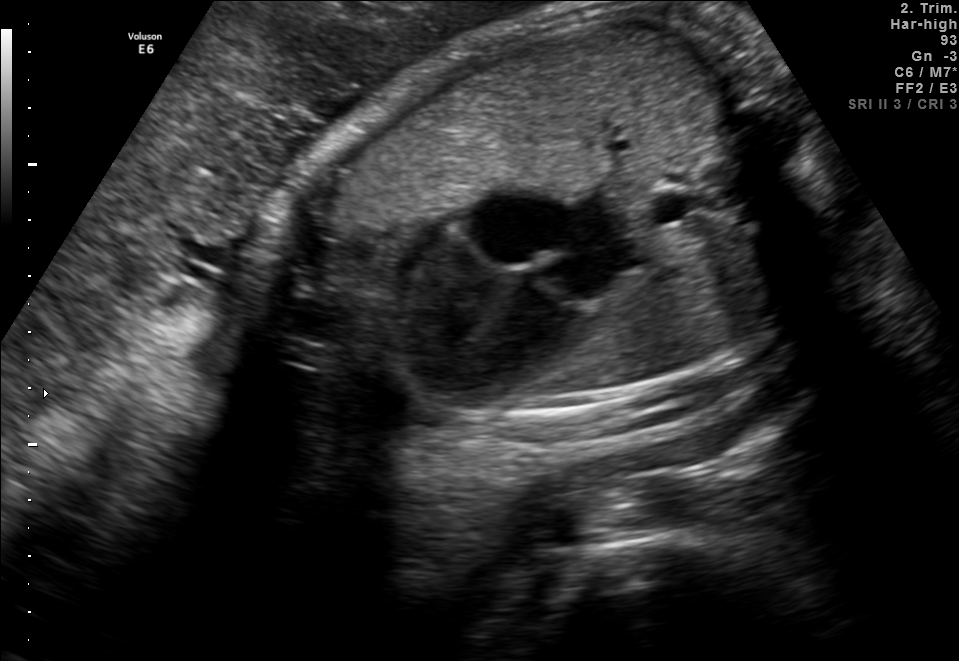
Which standard ultrasound plane is shown: fetal abdomen, fetal brain, fetal femur, fetal thorax, maternal cervix, or other? If it's fetal brain and one of the three standard brain planes (trans-thalamic, trans-cerebellum, trans-ventricular), name which.

Fetal thorax